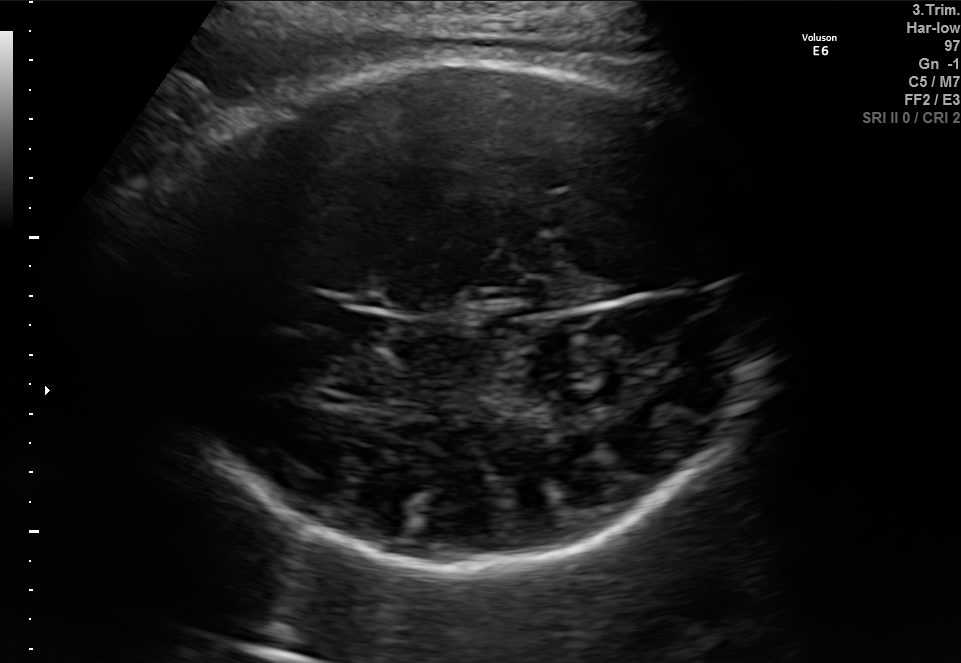
Fetal brain, trans-thalamic plane. Locate the cavum septum pellucidum.

CSP: [304,294,392,344]